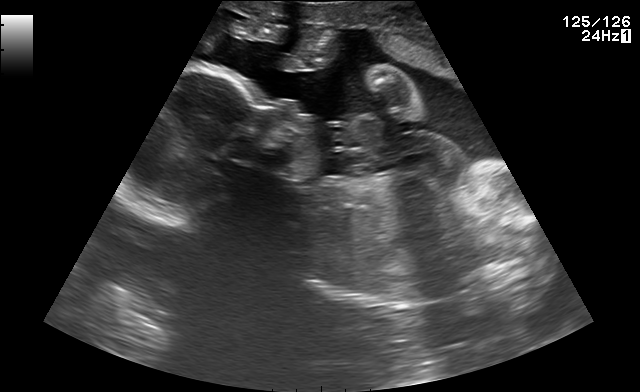
This is a 2D ultrasound frame. Does it show fetal abdomen, fetal brain, fetal femur, fetal thorax, maternal cervix, or other? If it's fetal brain and one of the three standard brain planes (trans-thalamic, trans-cerebellum, trans-ventricular), name which.

Other